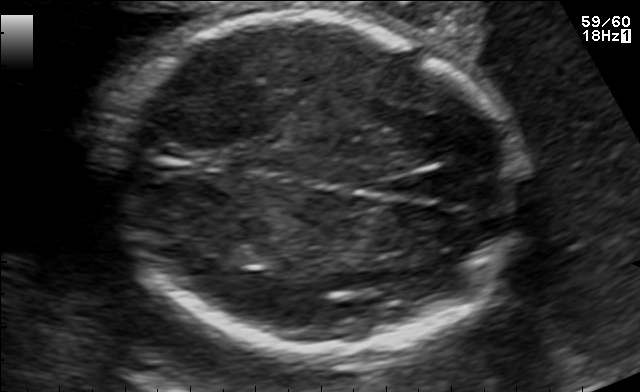
Fetal brain, trans-thalamic plane. Locate the fetal head and, if visible, the cavum septum pellucidum (CSP) and lateral ventricle (LV). Give bounding boxes as [x1,y1,x2,y2].

Head: [105,14,523,352]